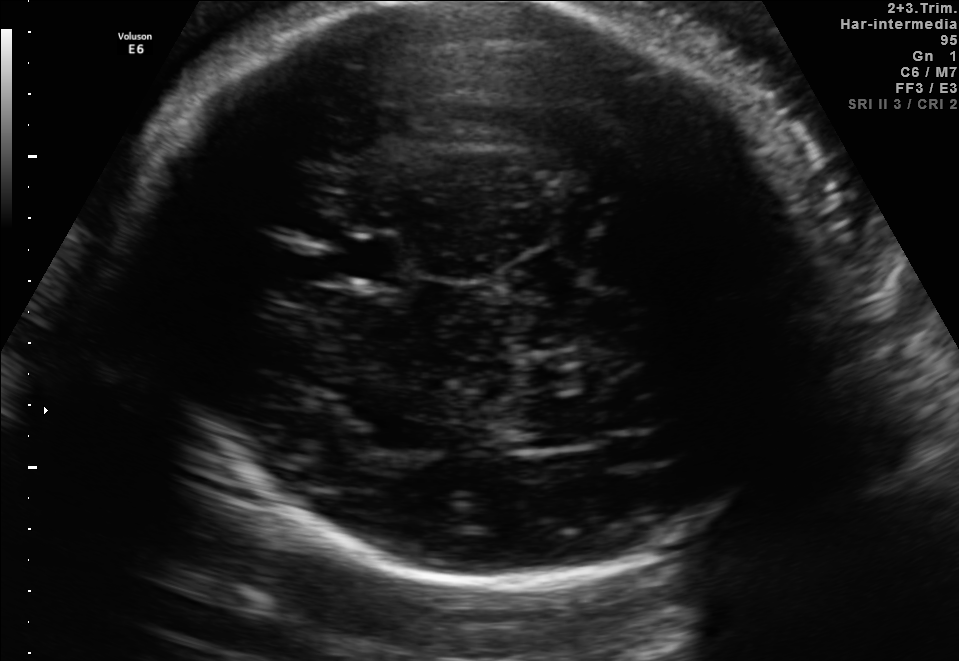
Fetal brain, trans-thalamic plane. Locate the fetal head and, if visible, the cavum septum pellucidum (CSP) and lateral ventricle (LV). Give bounding boxes as [x1,y1,x2,y2].

Head: [122,4,833,585]
CSP: [325,233,403,287]
Lateral ventricle: [501,395,605,453]